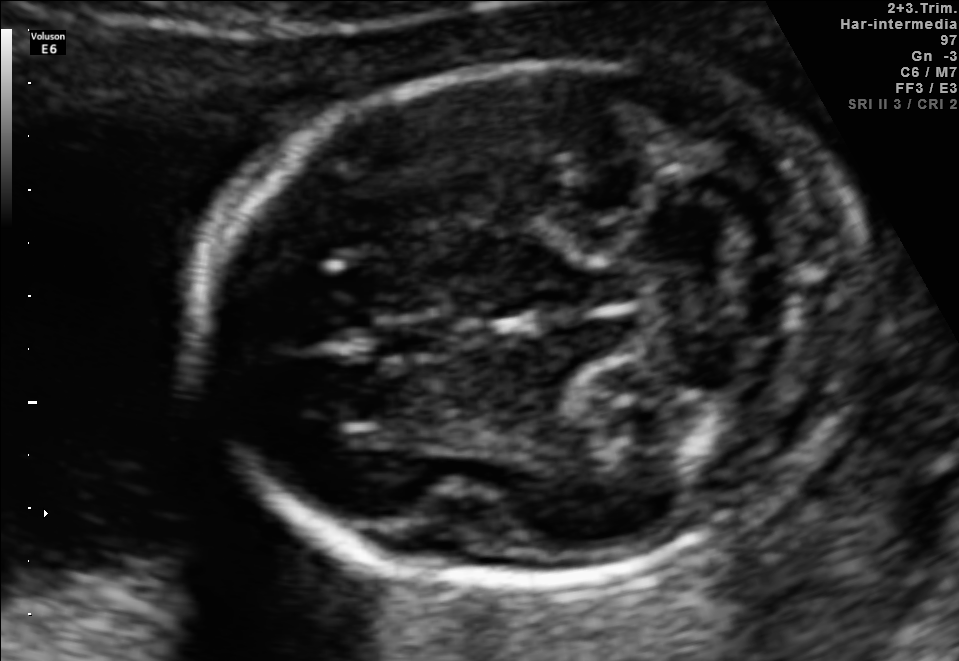
In this fetal brain, trans-cerebellum plane, give the bounding box of the cavum septum pellucidum.

[372,310,451,363]